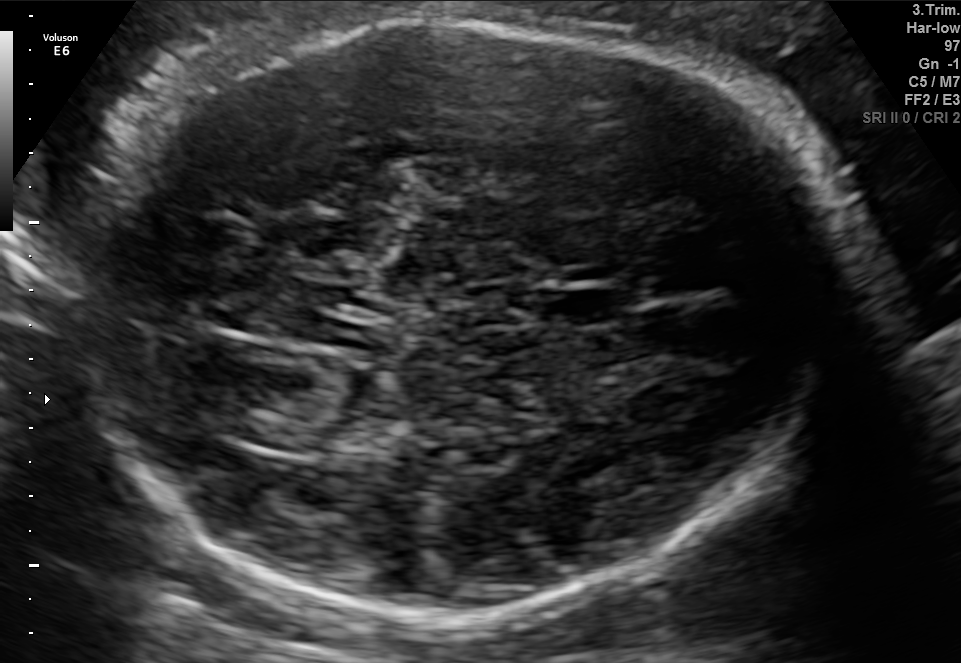
This is a 2D ultrasound frame. Does it show fetal abdomen, fetal brain, fetal femur, fetal thorax, maternal cervix, or other? If it's fetal brain and one of the three standard brain planes (trans-thalamic, trans-cerebellum, trans-ventricular), name which.

Fetal brain (trans-thalamic plane)